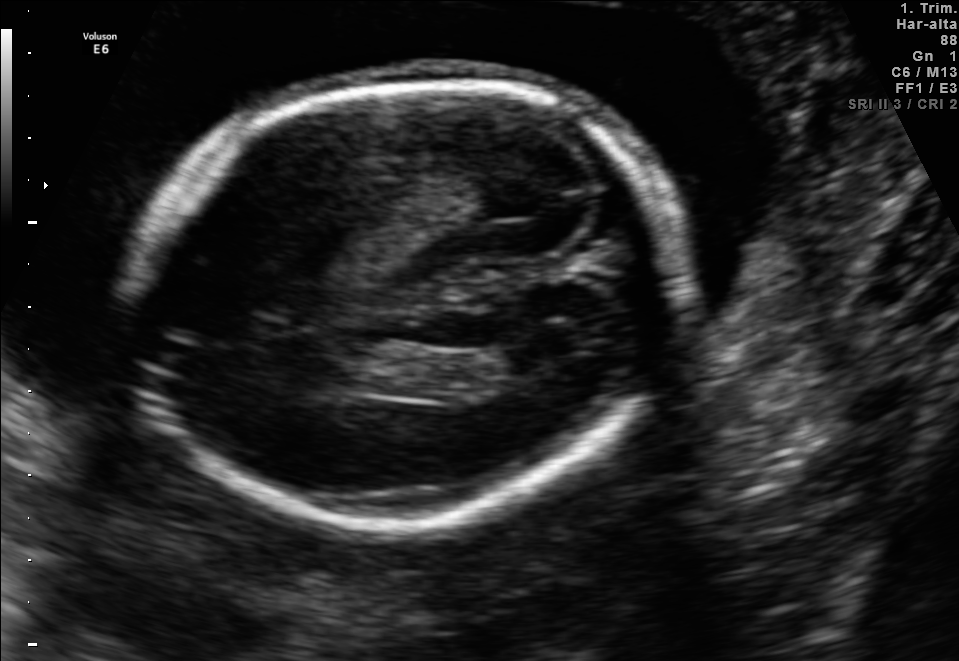
This is a 2D ultrasound frame. Does it show fetal abdomen, fetal brain, fetal femur, fetal thorax, maternal cervix, or other? If it's fetal brain and one of the three standard brain planes (trans-thalamic, trans-cerebellum, trans-ventricular), name which.

Fetal brain (trans-ventricular plane)